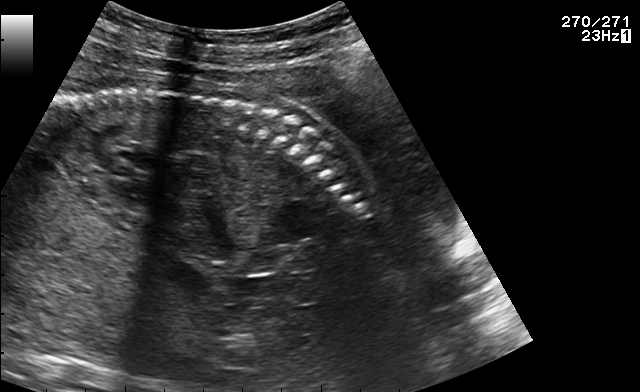
Identify the standard plane in this ultrasound image: fetal abdomen, fetal brain, fetal femur, fetal thorax, maternal cervix, or other. If it's fetal brain and one of the three standard brain planes (trans-thalamic, trans-cerebellum, trans-ventricular), name which.

Other